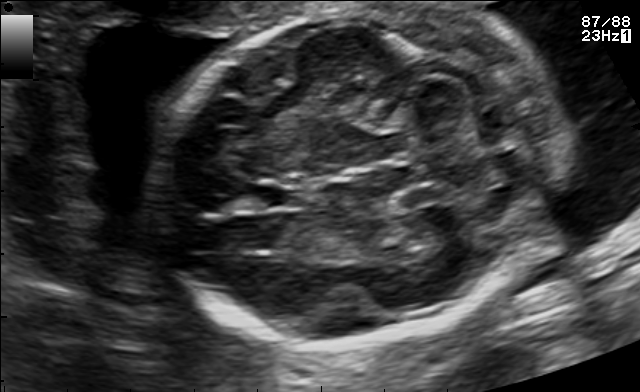
In this fetal brain, trans-cerebellum plane, give the bounding box of the cavum septum pellucidum.

[245,183,301,209]